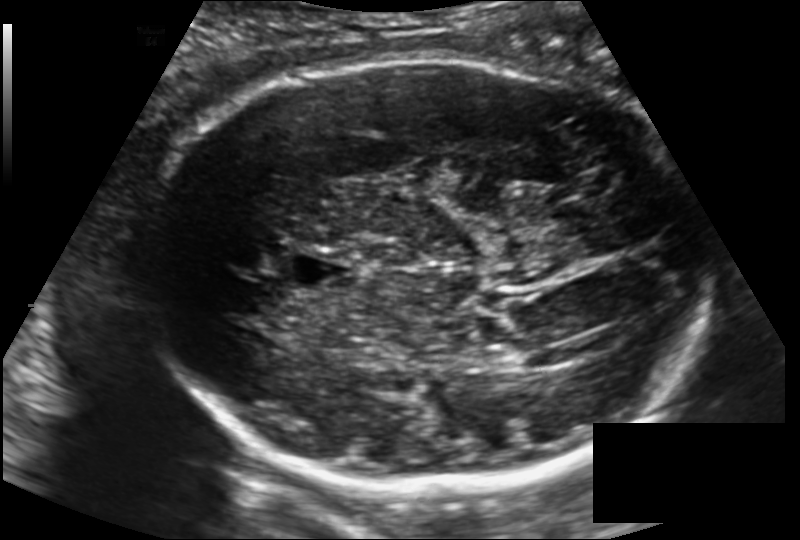
Fetal head ultrasound. Image width: 136.5 mm. Locate the lateral ventricle.

Lateral ventricle: [494,338,546,370]